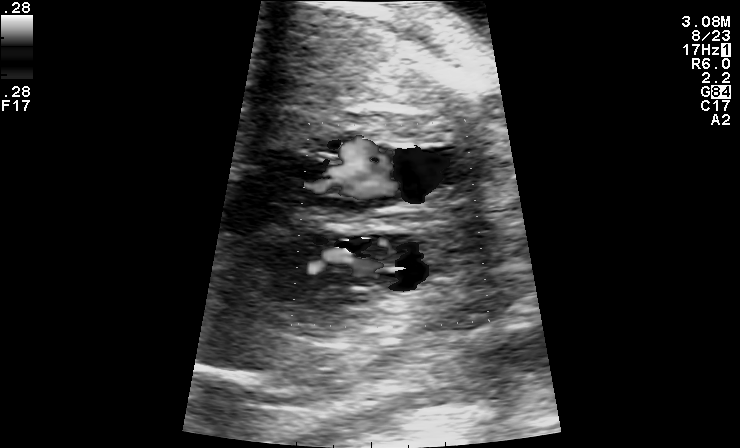
Identify the standard plane in this ultrasound image: fetal abdomen, fetal brain, fetal femur, fetal thorax, maternal cervix, or other. If it's fetal brain and one of the three standard brain planes (trans-thalamic, trans-cerebellum, trans-ventricular), name which.

Other